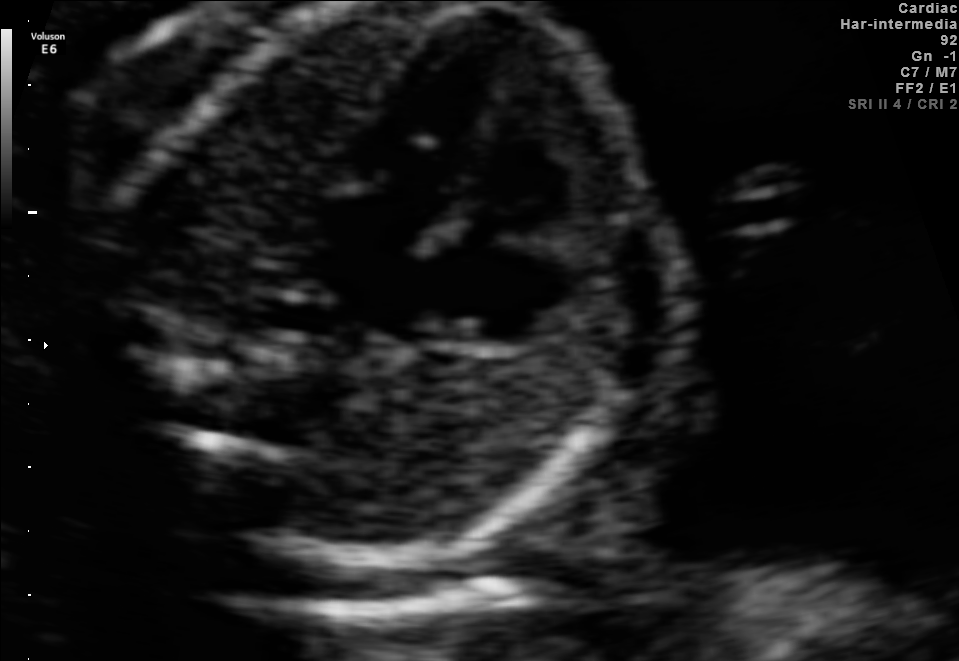
Identify the standard plane in this ultrasound image: fetal abdomen, fetal brain, fetal femur, fetal thorax, maternal cervix, or other. If it's fetal brain and one of the three standard brain planes (trans-thalamic, trans-cerebellum, trans-ventricular), name which.

Fetal thorax